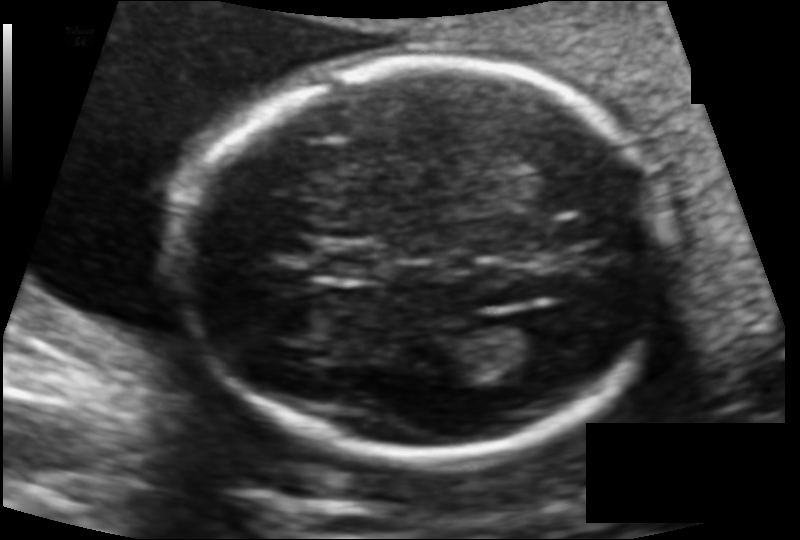
In this fetal head ultrasound, give bounding boxes for the head outline, cavum septum pellucidum (CSP), and lateral ventricle (LV), where visible. Image width: 91.4 mm.

Head: [184,60,671,461]
CSP: [311,239,386,283]
Lateral ventricle: [478,312,564,376]